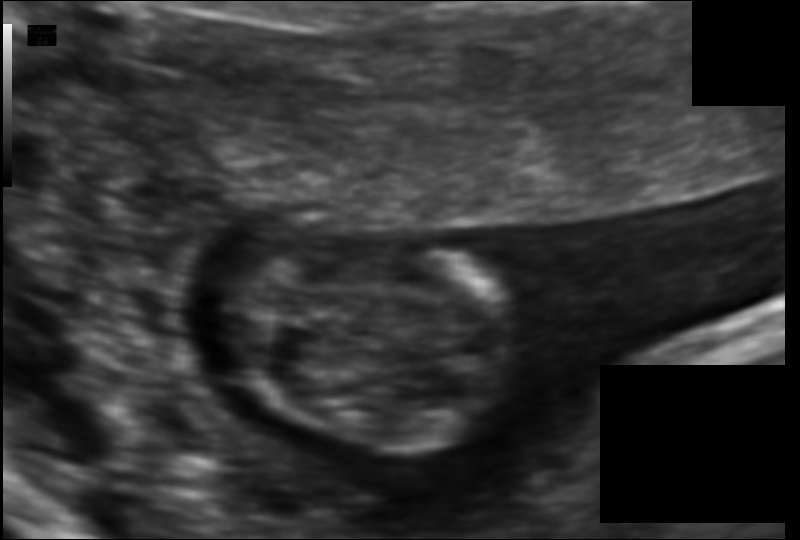
Fetal head ultrasound. Image width: 62.1 mm. Locate the fetal head.

Head: [224,243,523,448]